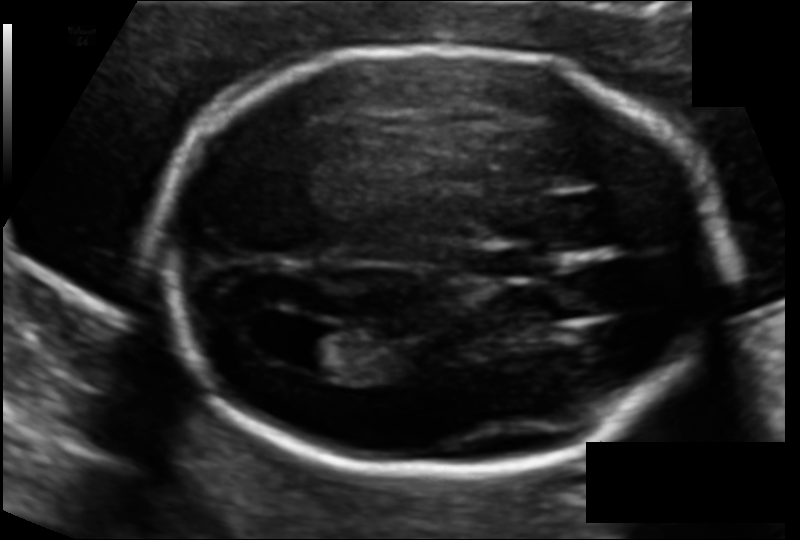
Estimate the fetal head circumference from this 2D ultrasound.

Head circumference: 178.2 mm (image width 89.4 mm).